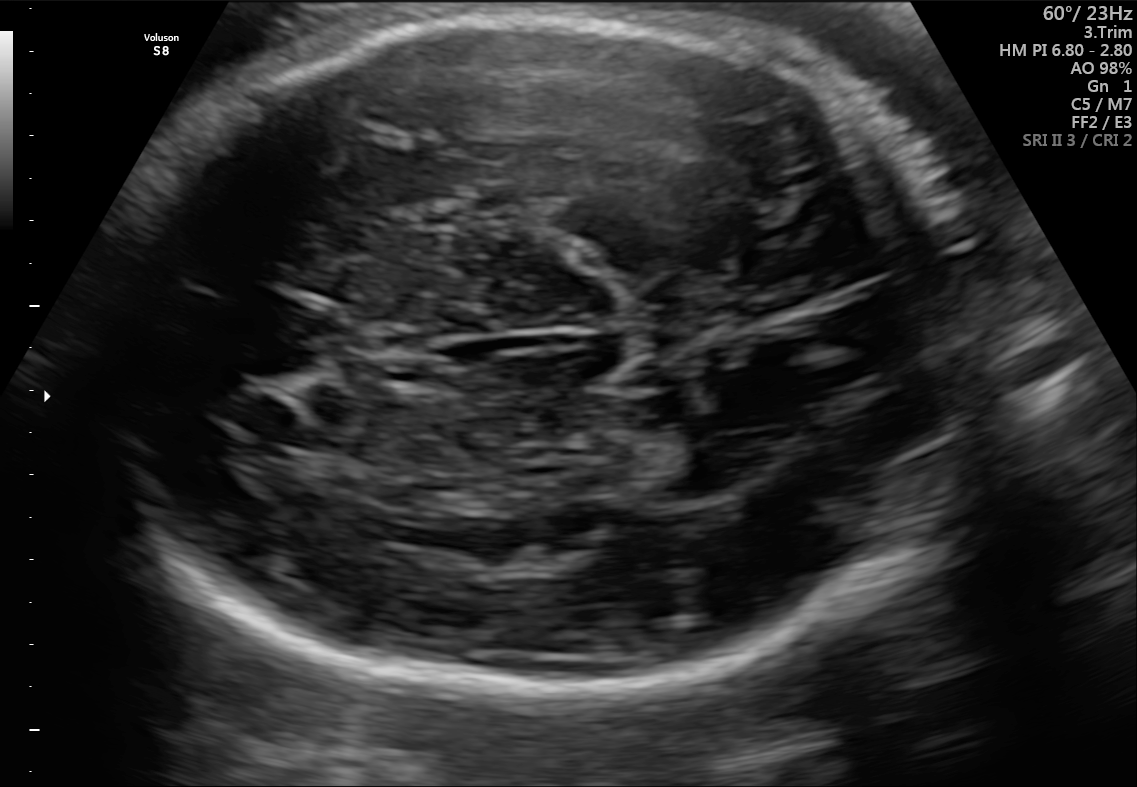
In this fetal brain, trans-thalamic plane, give the bounding box of the fetal head.

[75,12,1003,701]